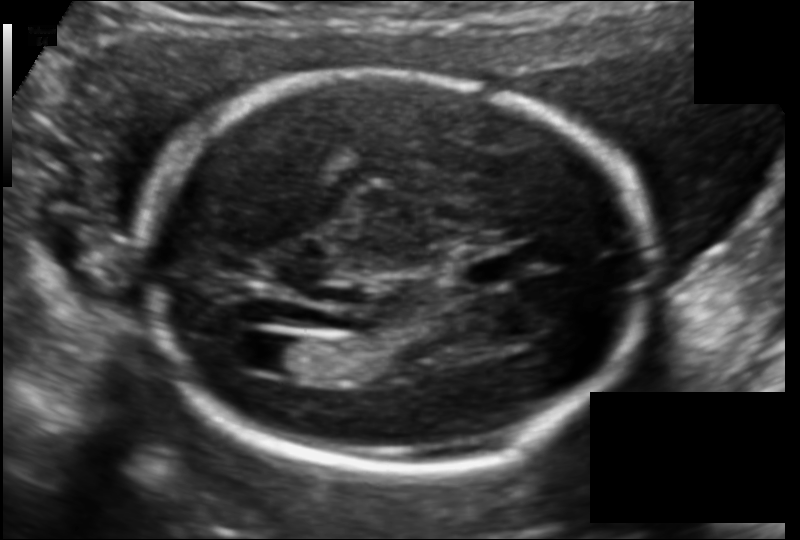
Estimate the fetal head circumference from this 2D ultrasound. Image width: 97.5 mm.

Head circumference: 177.8 mm.